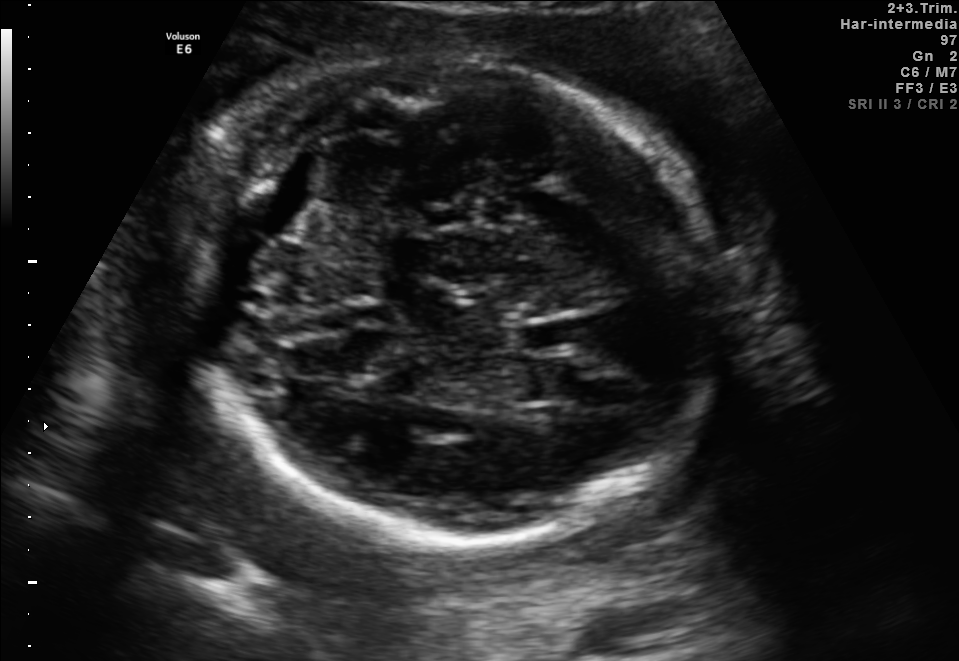
Fetal brain, trans-thalamic plane. Give [x1,y1,x2,y2] bounding boxes for each visible structure among: fetal head, CSP, LV.

Head: [162,56,727,537]
CSP: [513,314,586,353]